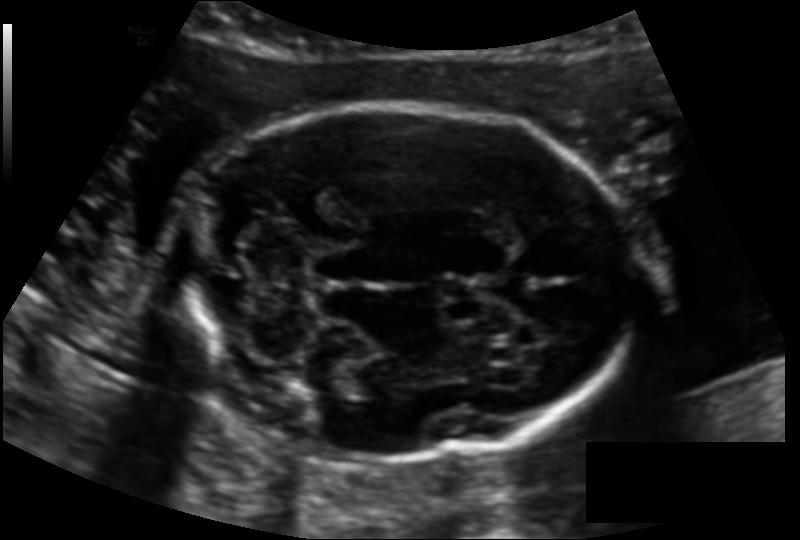
Fetal head ultrasound. Image width: 102.3 mm. Locate the fetal head.

Head: [176,105,637,457]